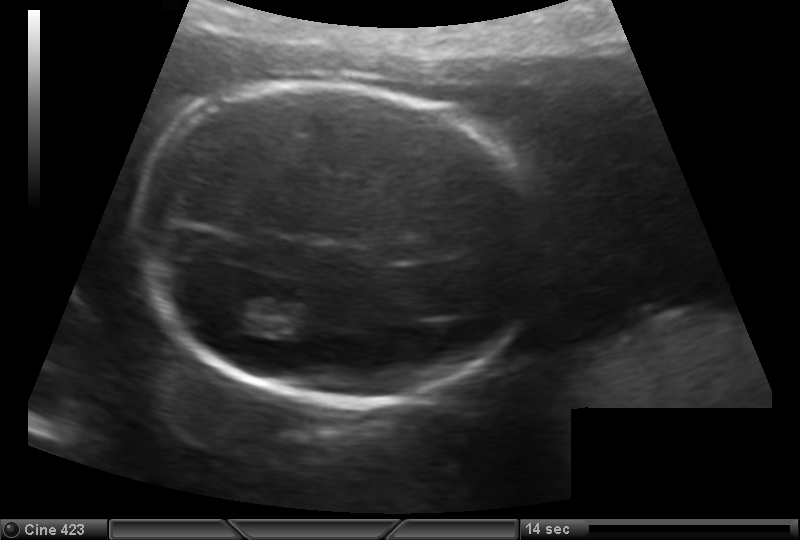
Fetal head ultrasound. Image width: 117.9 mm. Where is the lateral ventricle?

Lateral ventricle bounding box: [216,290,274,334]